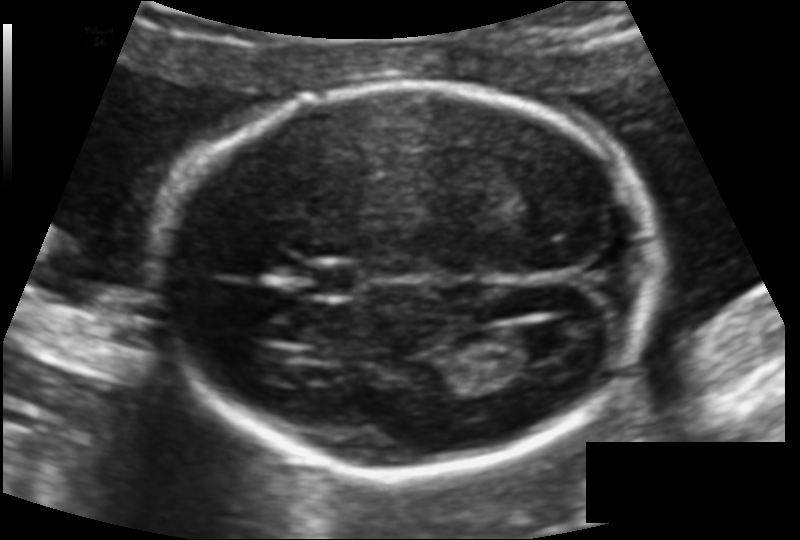
Fetal head ultrasound. Image width: 93.9 mm. Where is the lateral ventricle?

Lateral ventricle bounding box: [495,321,566,368]